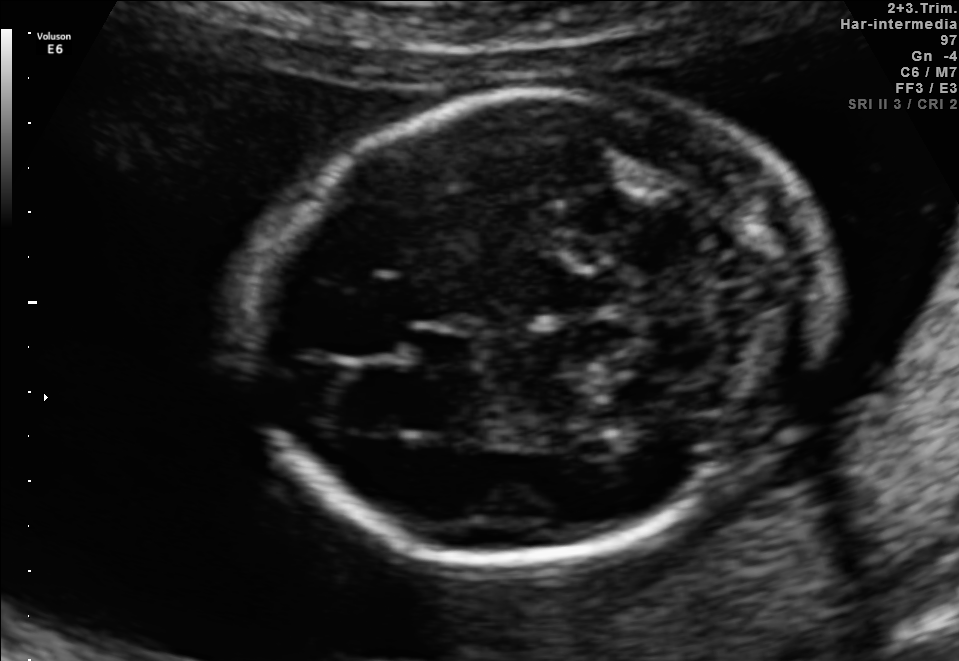
Fetal brain, trans-cerebellum plane. Where is the fetal head?

Head bounding box: [253,89,826,562]